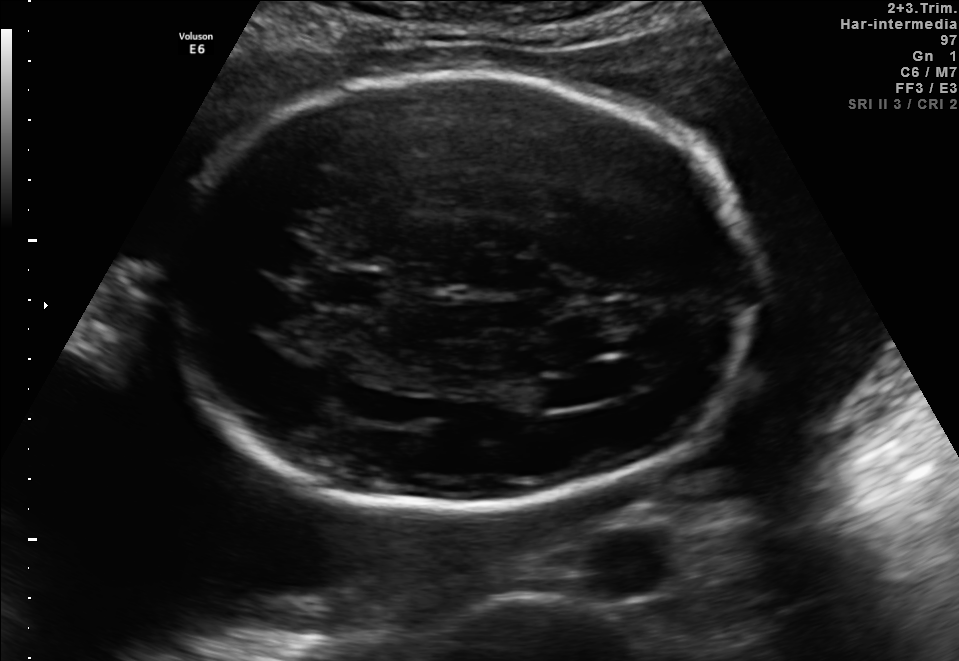
Fetal brain, trans-ventricular plane. Where is the fetal head?

Head bounding box: [166,68,759,513]